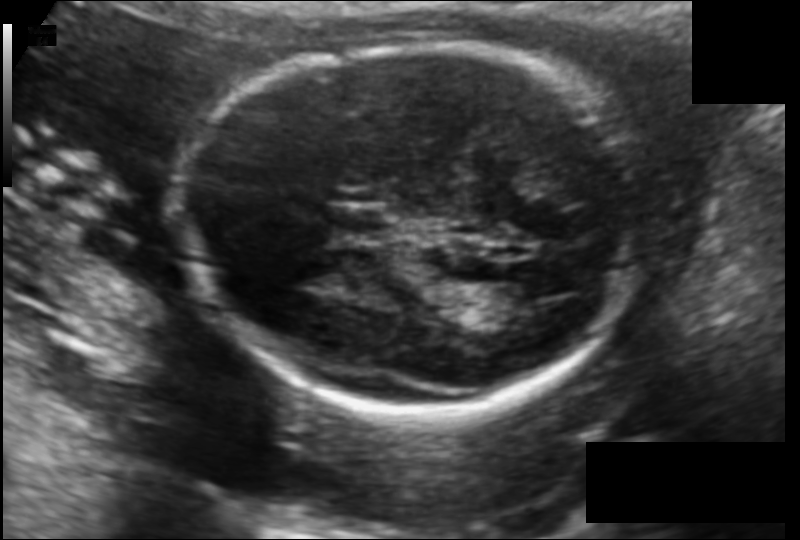
Estimate the fetal head circumference from this 2D ultrasound.

Head circumference: 165.8 mm (image width 98.5 mm).